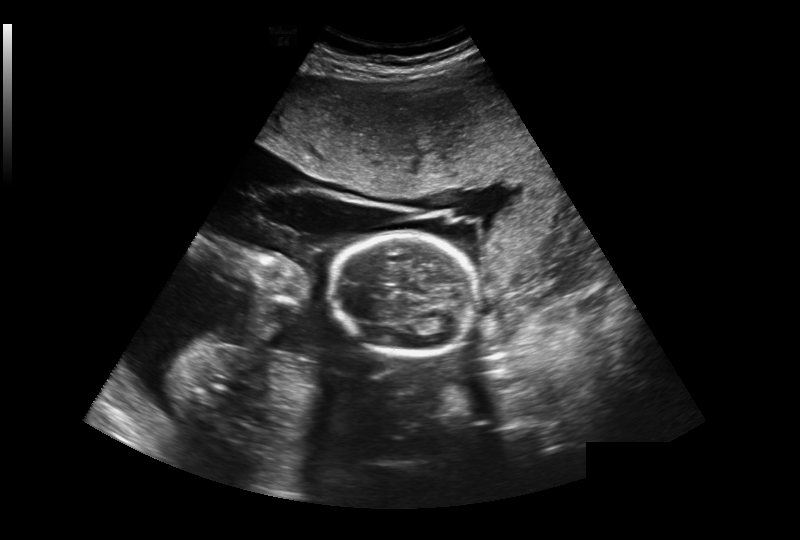
In this fetal head ultrasound, give bounding boxes for the head outline, cavum septum pellucidum (CSP), and lateral ventricle (LV), where visible. Image width: 314.6 mm.

Head: [331,234,477,355]
CSP: [370,282,397,298]
Lateral ventricle: [434,318,456,331]